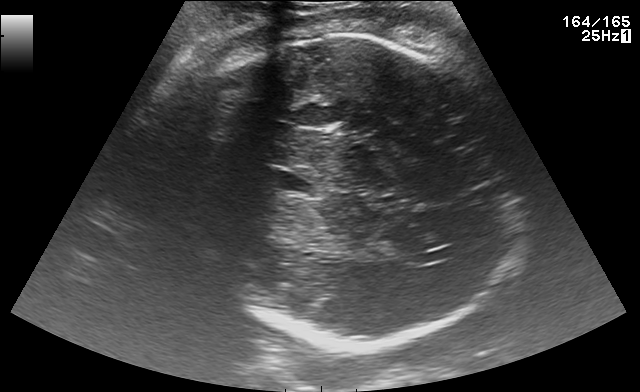
Identify the standard plane in this ultrasound image: fetal abdomen, fetal brain, fetal femur, fetal thorax, maternal cervix, or other. If it's fetal brain and one of the three standard brain planes (trans-thalamic, trans-cerebellum, trans-ventricular), name which.

Fetal brain (trans-thalamic plane)